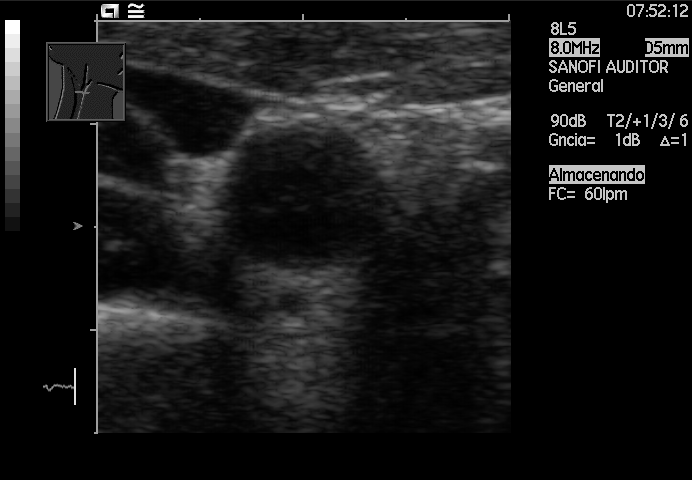
Which standard ultrasound plane is shown: fetal abdomen, fetal brain, fetal femur, fetal thorax, maternal cervix, or other? If it's fetal brain and one of the three standard brain planes (trans-thalamic, trans-cerebellum, trans-ventricular), name which.

Other